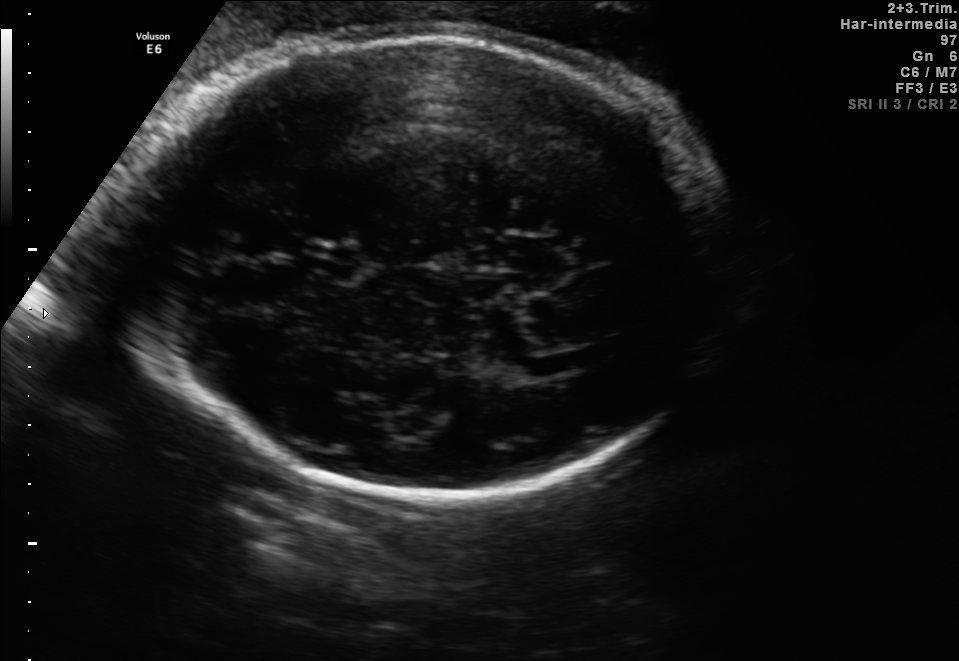
Fetal brain, trans-thalamic plane. Locate the cavum septum pellucidum.

CSP: [300,243,358,282]